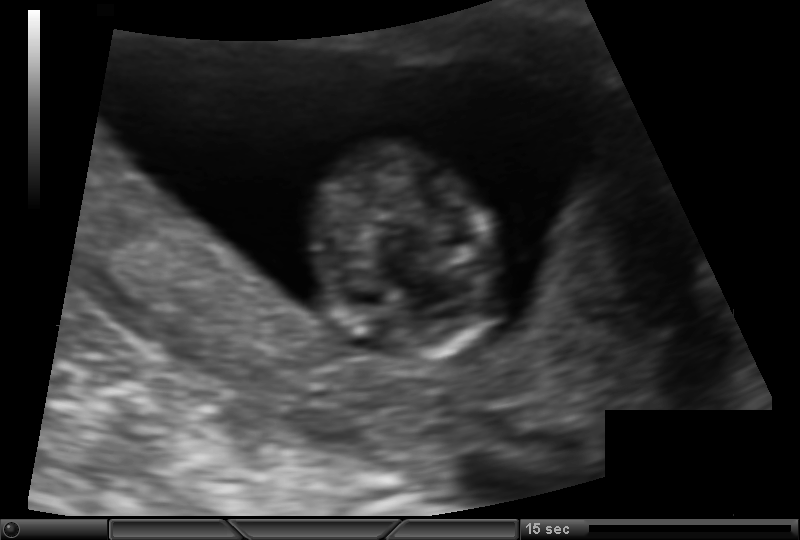
Fetal head ultrasound. Image width: 84.2 mm. Where is the fetal head?

Head bounding box: [309,142,502,364]